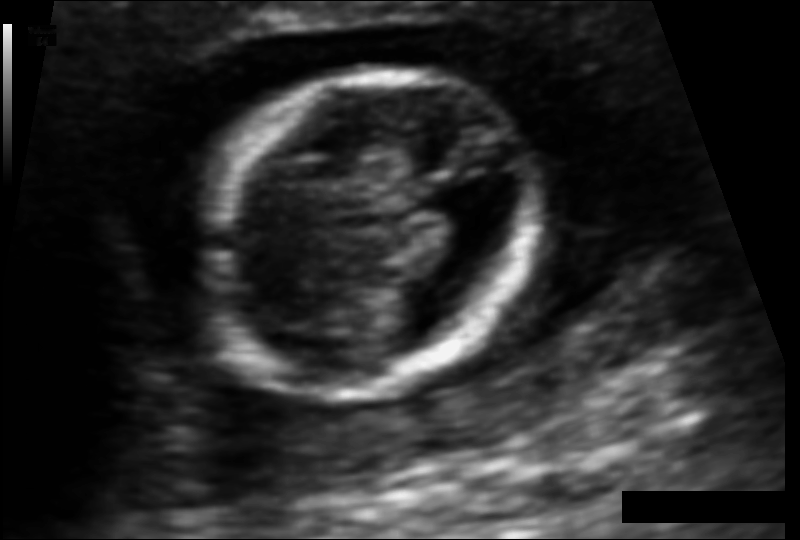
Fetal head ultrasound. Image width: 73.5 mm. Locate the fetal head and, if visible, the cavum septum pellucidum (CSP) and lateral ventricle (LV). Give bounding boxes as [x1,y1,x2,y2].

Head: [184,68,538,394]